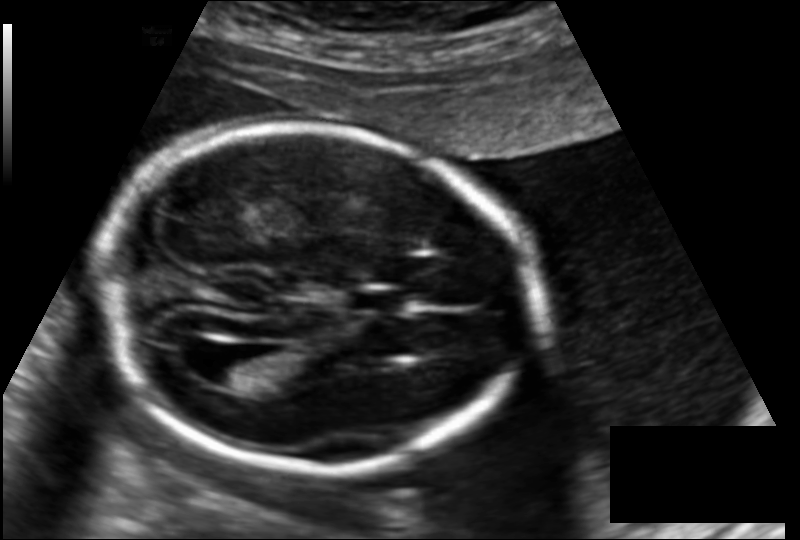
Fetal head ultrasound. Image width: 115.9 mm. Where is the lateral ventricle?

Lateral ventricle bounding box: [199,342,264,394]